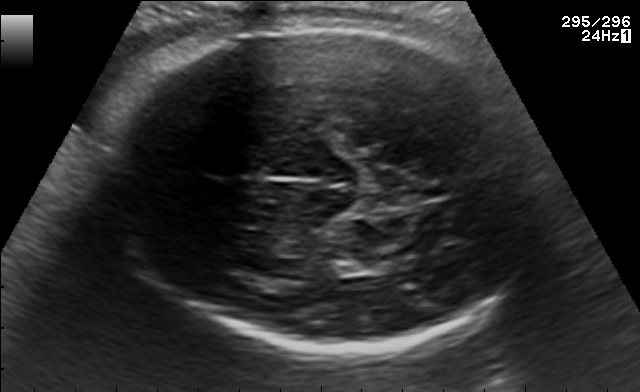
In this fetal brain, trans-thalamic plane, give bounding boxes for the head outline, cavum septum pellucidum (CSP), and lateral ventricle (LV), where visible.

Head: [111,23,542,355]